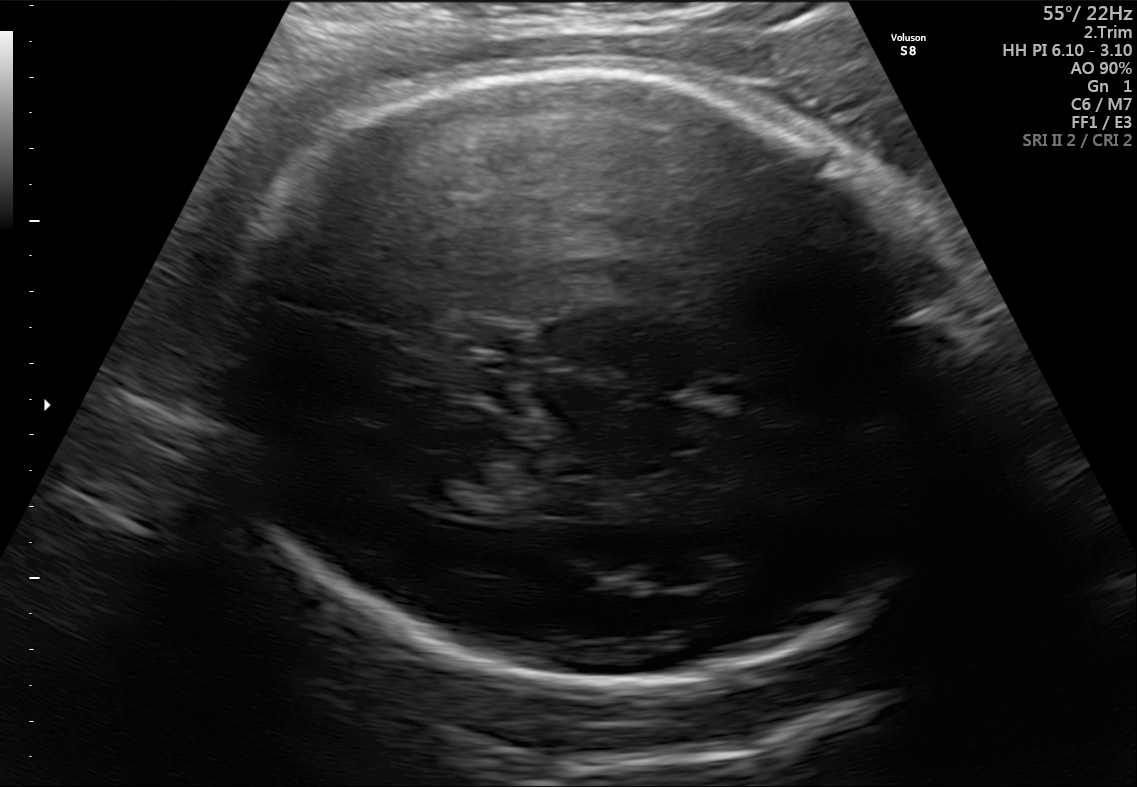
In this fetal brain, trans-thalamic plane, give bounding boxes for the head outline, cavum septum pellucidum (CSP), and lateral ventricle (LV), where visible.

Head: [213,70,988,681]